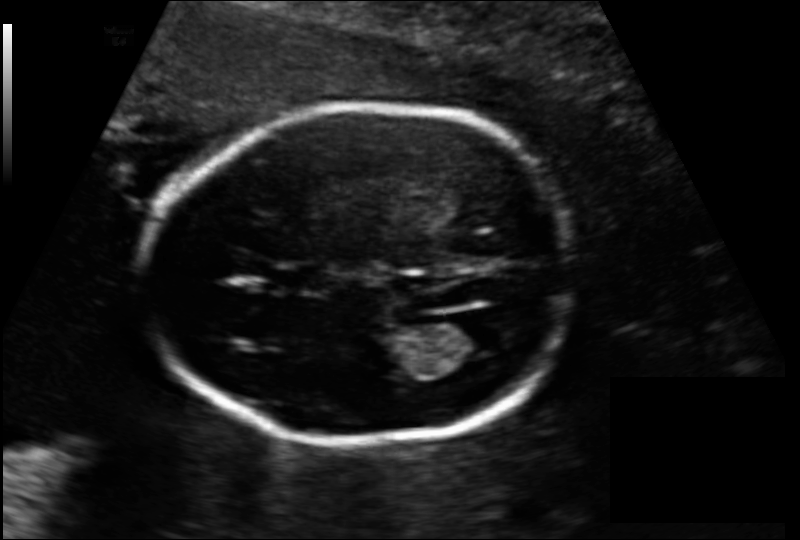
What is the fetal head circumference? Image width is 109.4 mm.

171.1 mm